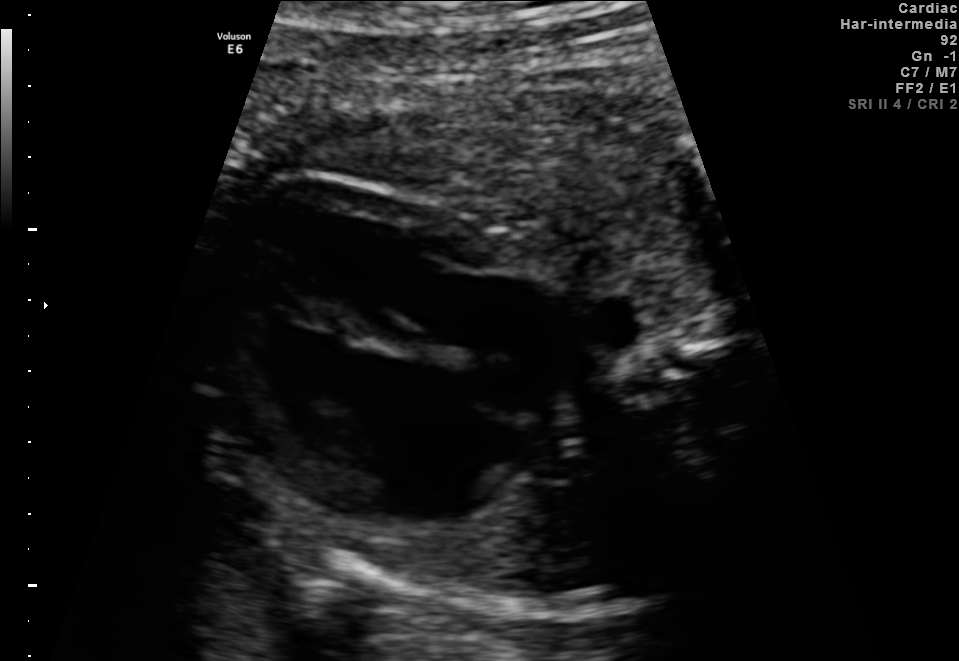
Classify this ultrasound image as one of these — fetal abdomen, fetal brain, fetal femur, fetal thorax, maternal cervix, or other. If it's fetal brain and one of the three standard brain planes (trans-thalamic, trans-cerebellum, trans-ventricular), name which.

Fetal thorax